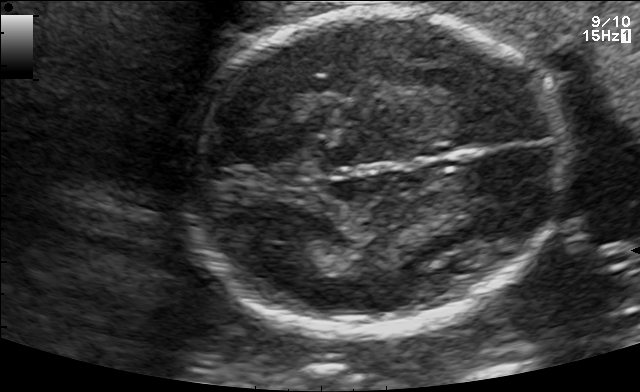
Fetal brain, trans-thalamic plane. Give [x1,y1,x2,y2] bounding boxes for each visible structure among: fetal head, CSP, LV.

Head: [181,10,570,330]